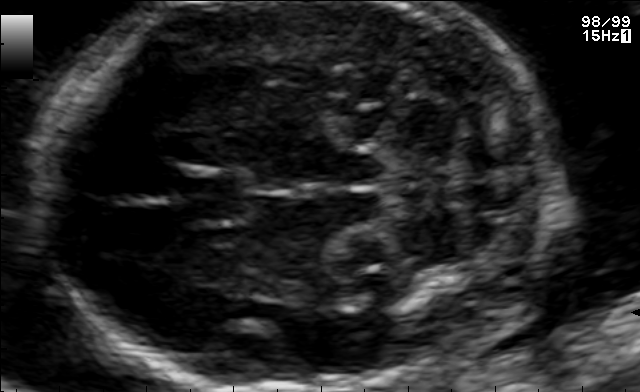
Fetal brain, trans-cerebellum plane. Locate the fetal head.

Head: [35,4,555,390]